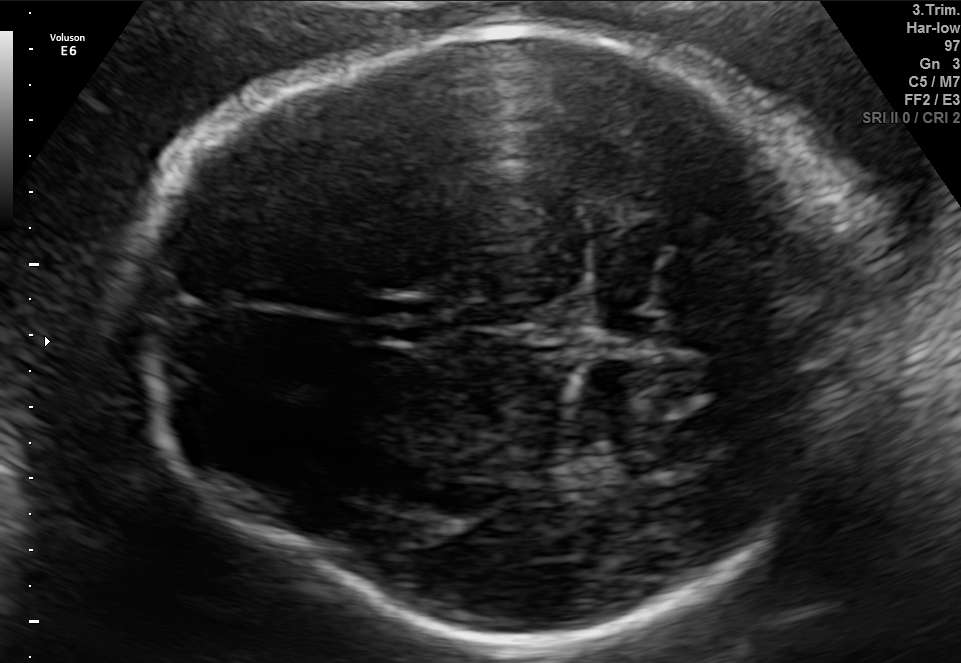
Fetal brain, trans-thalamic plane. Locate the fetal head and, if visible, the cavum septum pellucidum (CSP) and lateral ventricle (LV). Give bounding boxes as [x1,y1,x2,y2].

Head: [122,26,903,645]